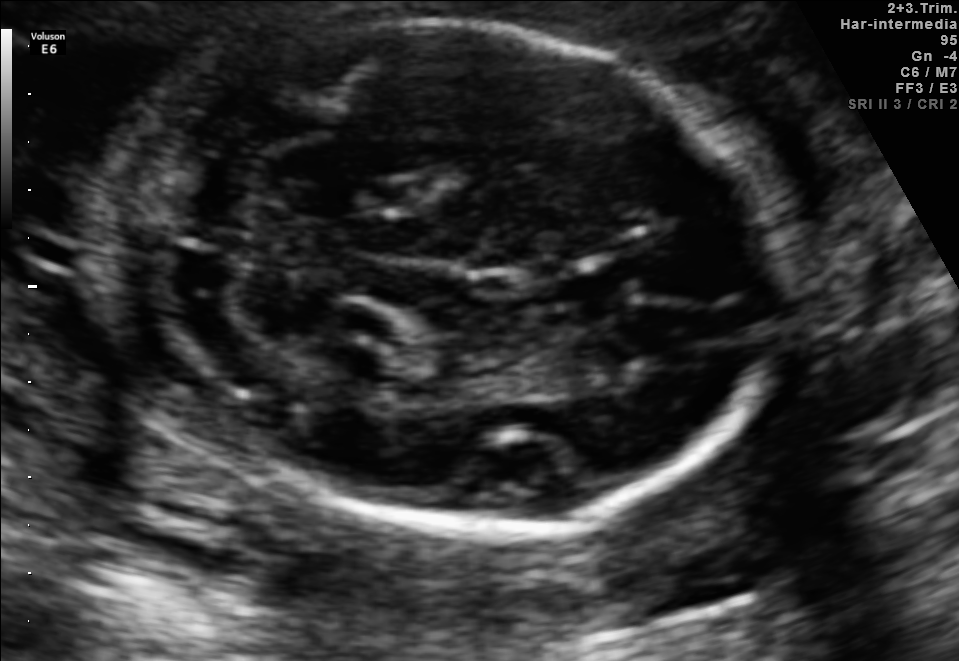
Fetal brain, trans-cerebellum plane. Give [x1,y1,x2,y2] bounding boxes for each visible structure among: fetal head, CSP, LV.

Head: [89,19,788,534]